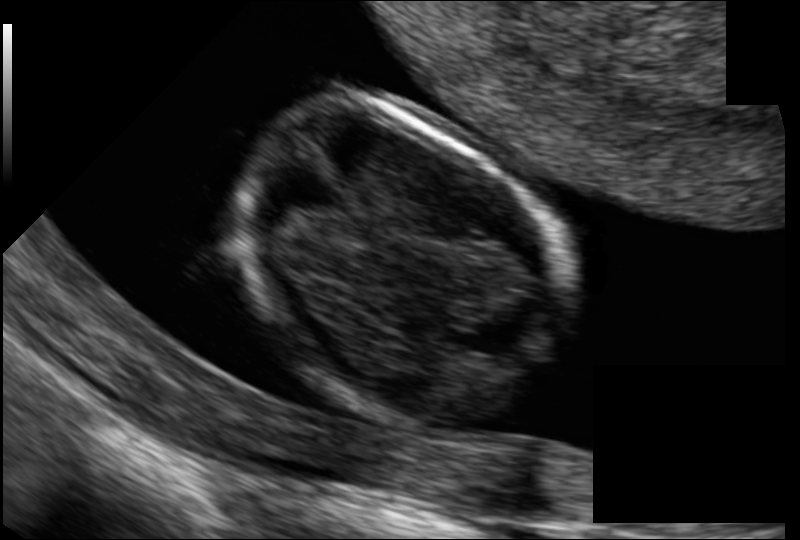
In this fetal head ultrasound, give the bounding box of the fetal head. Image width: 55.2 mm.

[228,109,561,417]